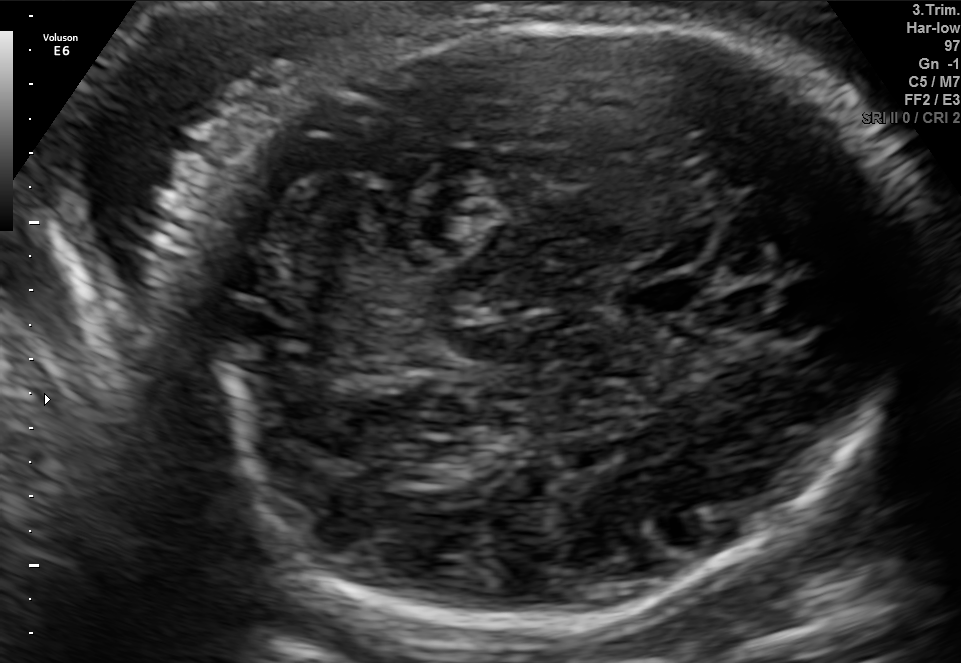
In this fetal brain, trans-cerebellum plane, give the bounding box of the cavum septum pellucidum.

[617,262,712,329]